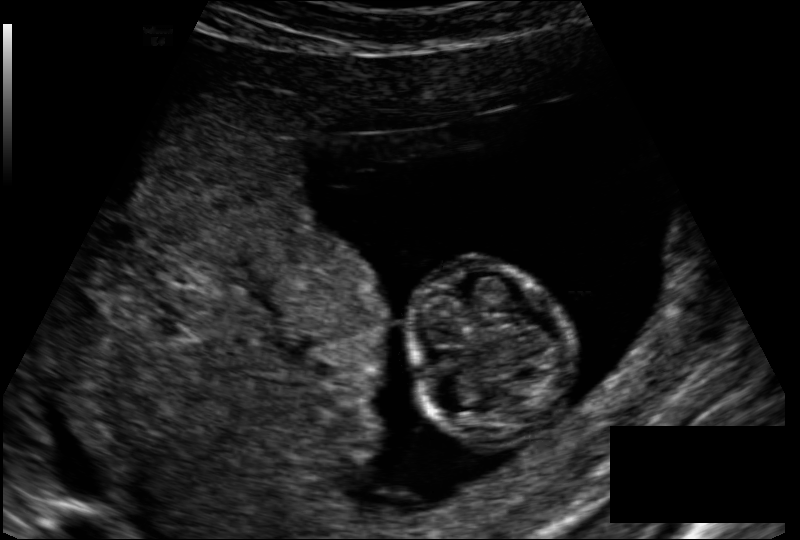
Fetal head ultrasound. Image width: 102.1 mm. Locate the fetal head.

Head: [408,260,567,439]